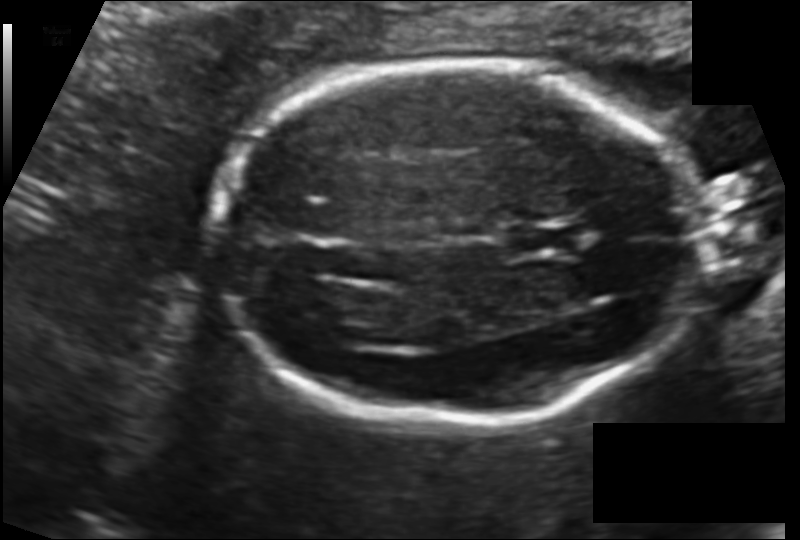
In this fetal head ultrasound, give the bounding box of the cavum septum pellucidum. Image width: 98.3 mm.

[505,221,579,260]